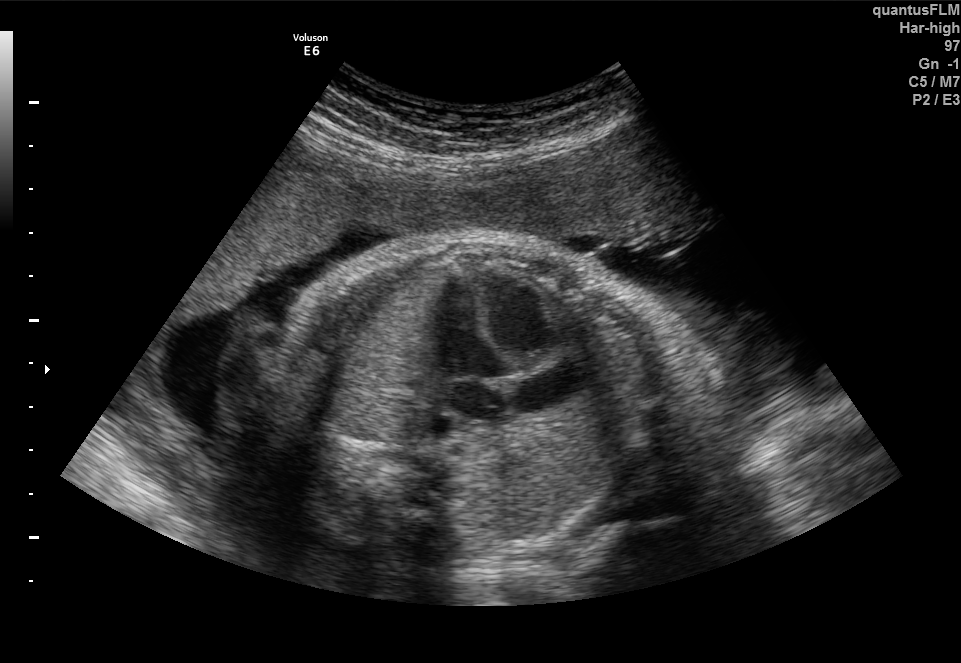
Which standard ultrasound plane is shown: fetal abdomen, fetal brain, fetal femur, fetal thorax, maternal cervix, or other? If it's fetal brain and one of the three standard brain planes (trans-thalamic, trans-cerebellum, trans-ventricular), name which.

Fetal thorax